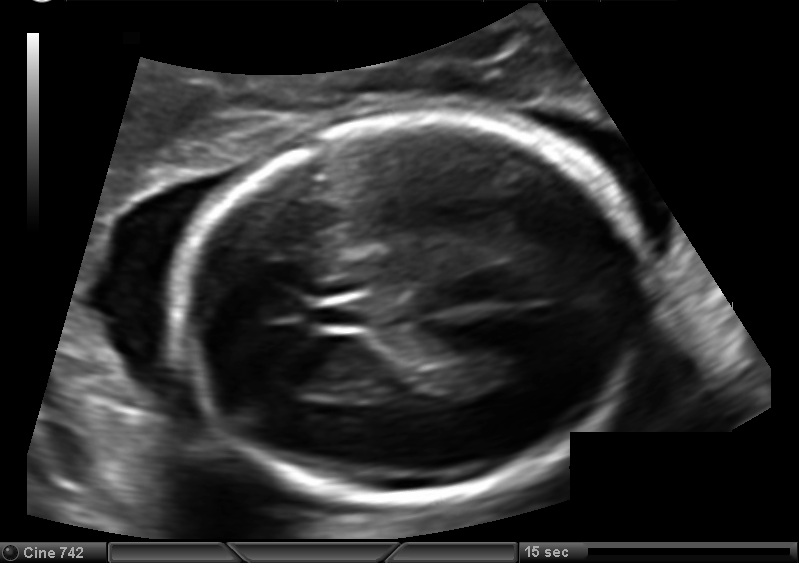
Fetal head ultrasound. Image width: 101.4 mm. Locate the cavum septum pellucidum.

CSP: [313,297,372,332]